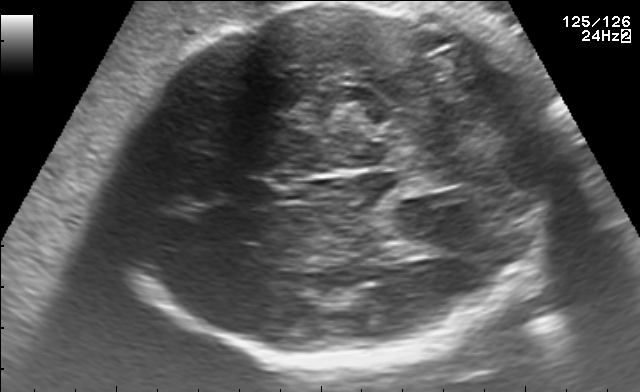
In this fetal brain, trans-thalamic plane, give bounding boxes for the head outline, cavum septum pellucidum (CSP), and lateral ventricle (LV), where visible.

Head: [113,2,578,366]